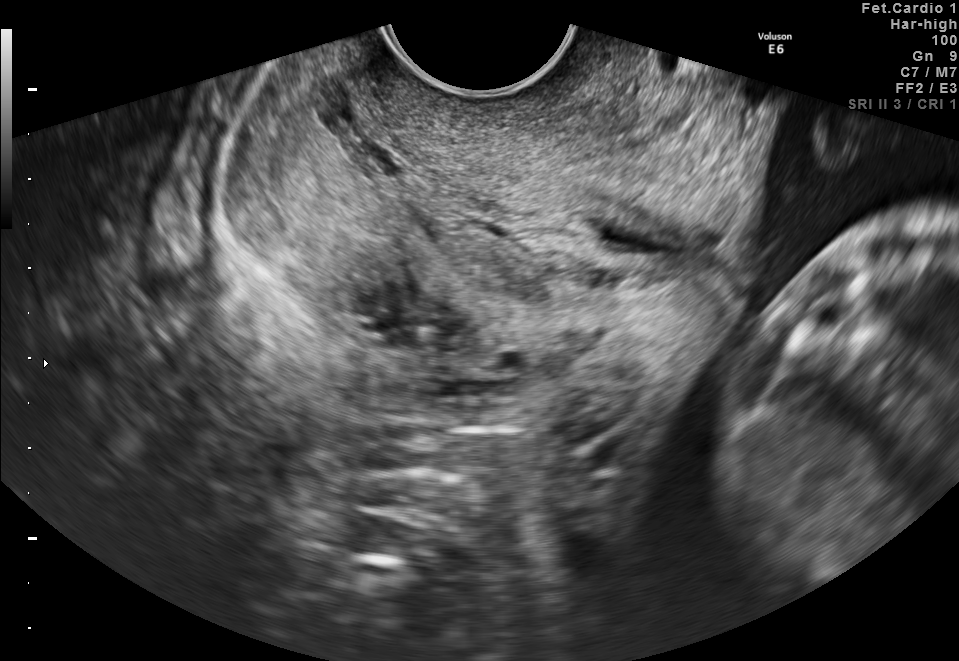
Identify the standard plane in this ultrasound image: fetal abdomen, fetal brain, fetal femur, fetal thorax, maternal cervix, or other. If it's fetal brain and one of the three standard brain planes (trans-thalamic, trans-cerebellum, trans-ventricular), name which.

Maternal cervix